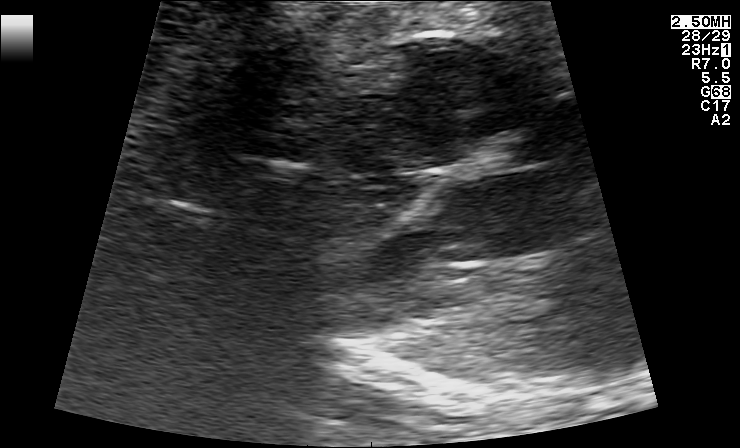
Which standard ultrasound plane is shown: fetal abdomen, fetal brain, fetal femur, fetal thorax, maternal cervix, or other? If it's fetal brain and one of the three standard brain planes (trans-thalamic, trans-cerebellum, trans-ventricular), name which.

Fetal thorax